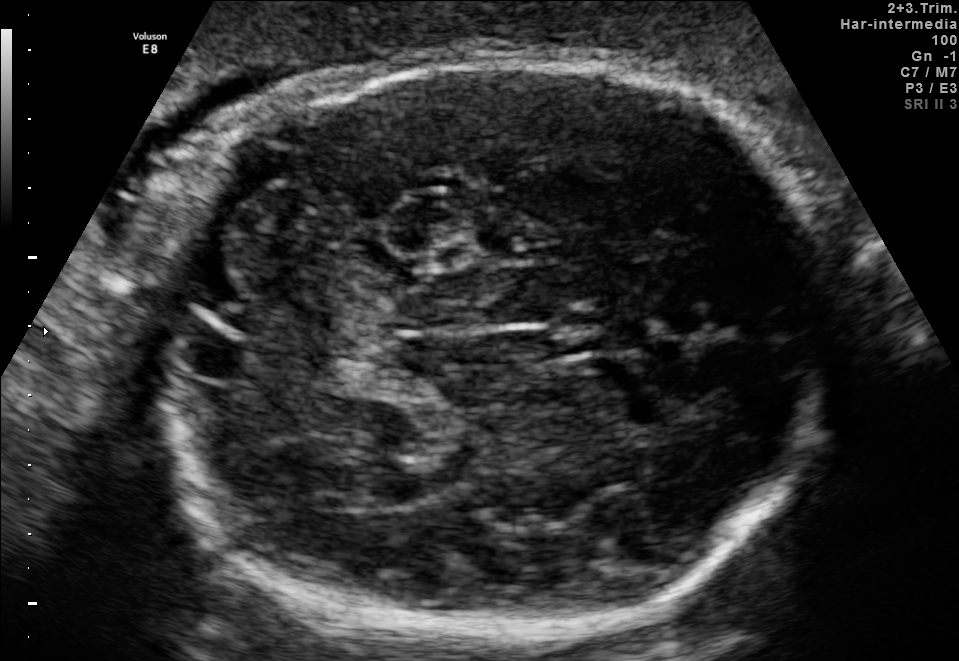
Which standard ultrasound plane is shown: fetal abdomen, fetal brain, fetal femur, fetal thorax, maternal cervix, or other? If it's fetal brain and one of the three standard brain planes (trans-thalamic, trans-cerebellum, trans-ventricular), name which.

Fetal brain (trans-cerebellum plane)